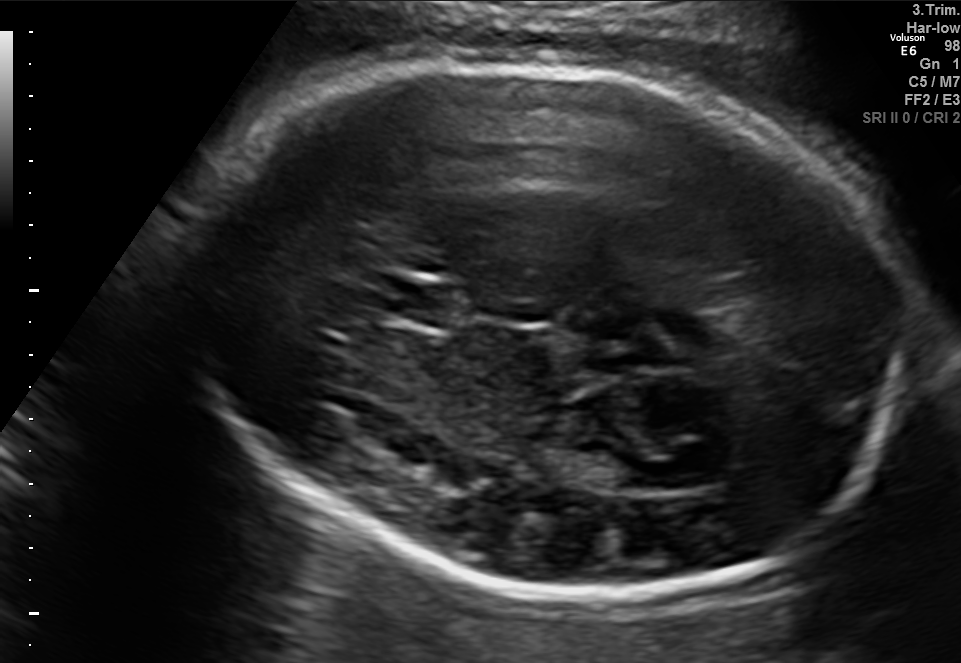
Fetal brain, trans-thalamic plane. Where is the cavum septum pellucidum?

CSP bounding box: [377,277,473,331]